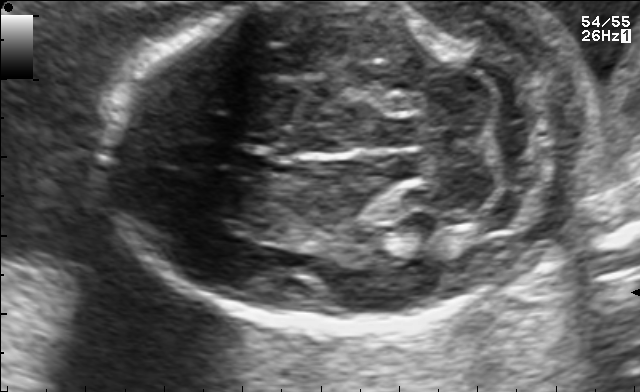
In this fetal brain, trans-cerebellum plane, give the bounding box of the fetal head.

[101,2,592,327]